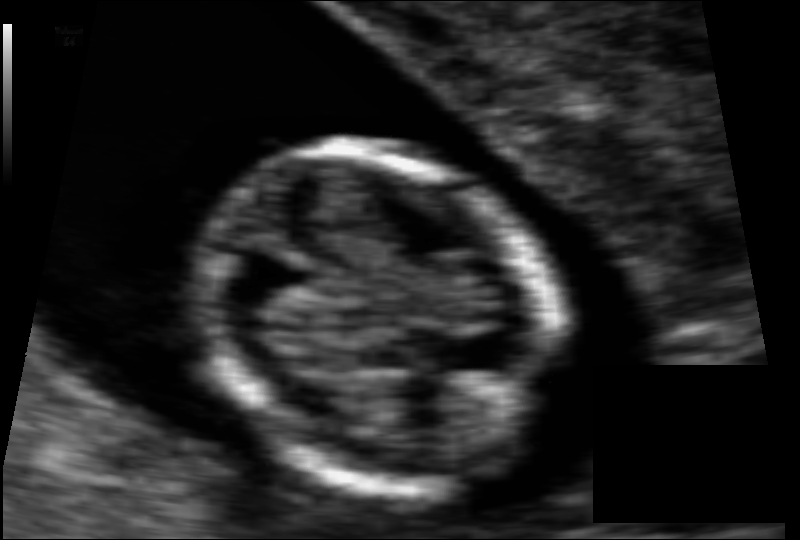
From this fetal ultrasound, estimate the head circumference (image width 49.4 mm).

Head circumference: 69.9 mm.